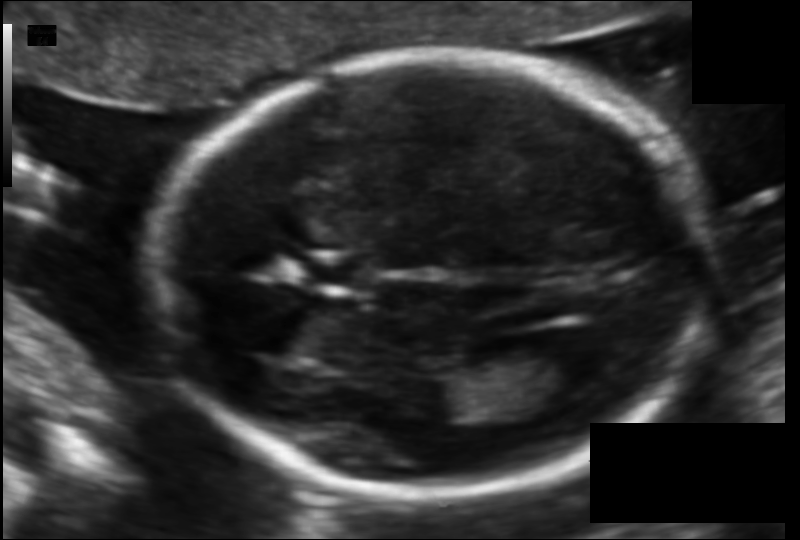
In this fetal head ultrasound, give the bounding box of the fetal head. Image width: 83.8 mm.

[158,53,706,500]